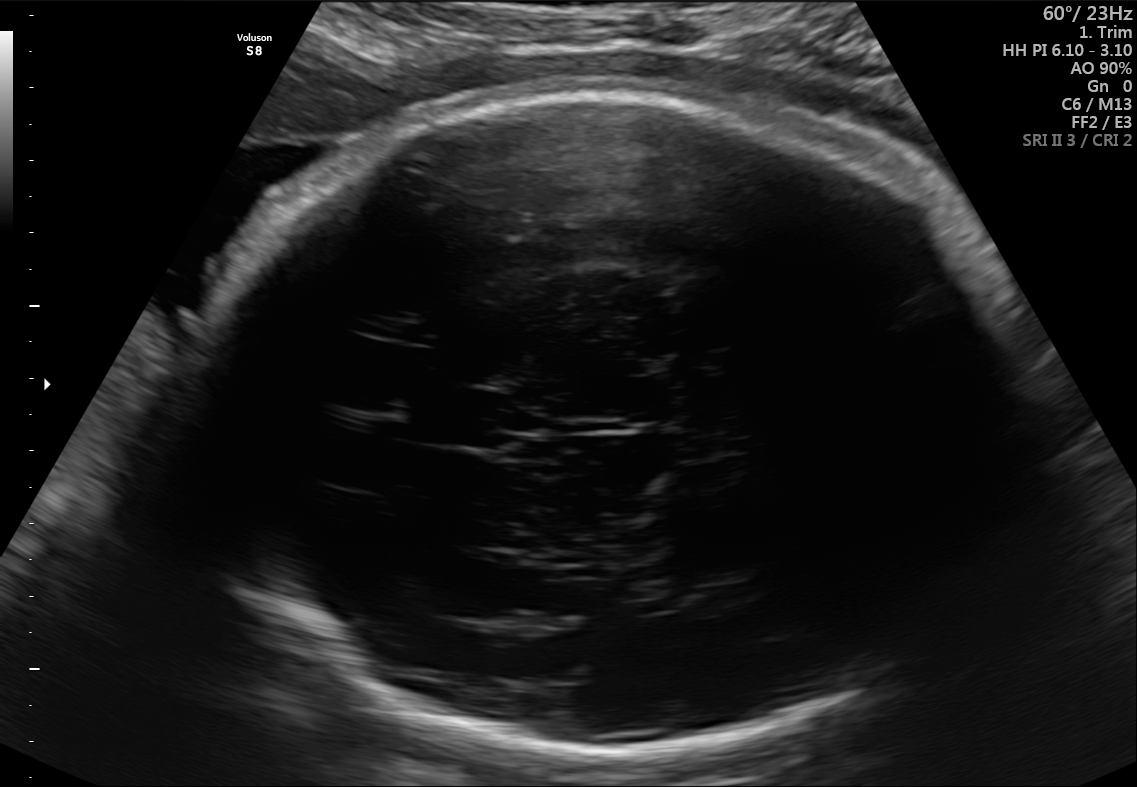
Fetal brain, trans-thalamic plane. Locate the fetal head and, if visible, the cavum septum pellucidum (CSP) and lateral ventricle (LV). Give bounding boxes as [x1,y1,x2,y2].

Head: [179,86,1029,749]
CSP: [418,381,531,452]